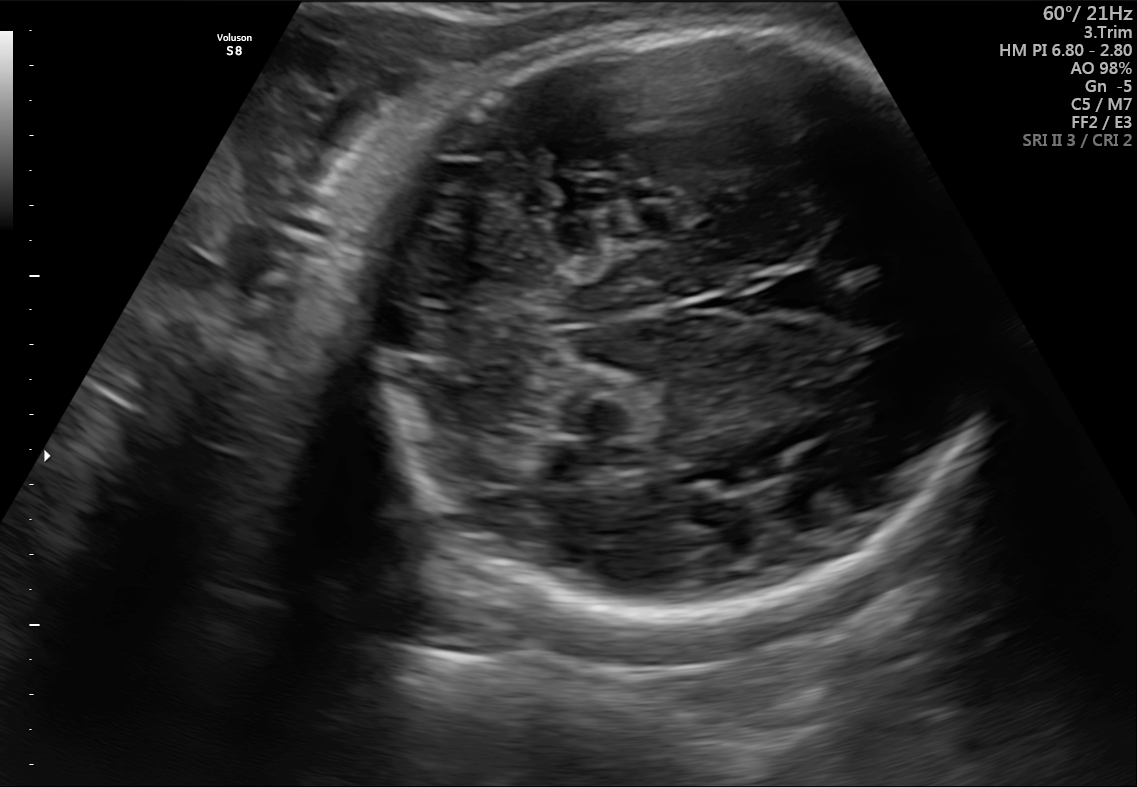
In this fetal brain, trans-cerebellum plane, give bounding boxes for the head outline, cavum septum pellucidum (CSP), and lateral ventricle (LV), where visible.

Head: [318,27,973,617]
CSP: [761,262,841,319]